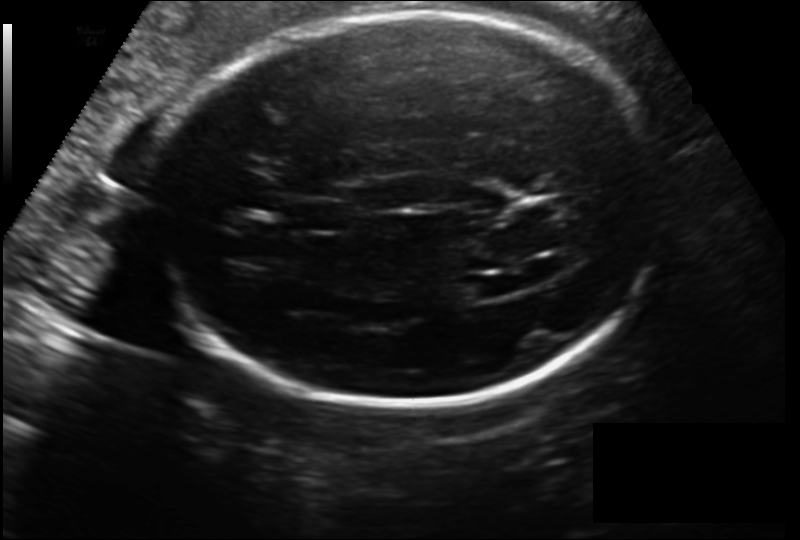
What is the fetal head circumference? Image width is 149.1 mm.

270.8 mm